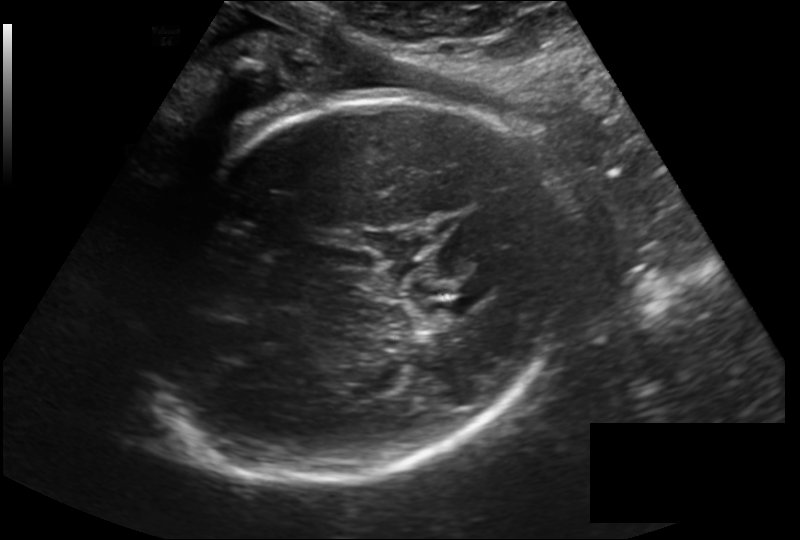
Estimate the fetal head circumference from this 2D ultrasound. Image width: 175.4 mm.

Head circumference: 287.1 mm.